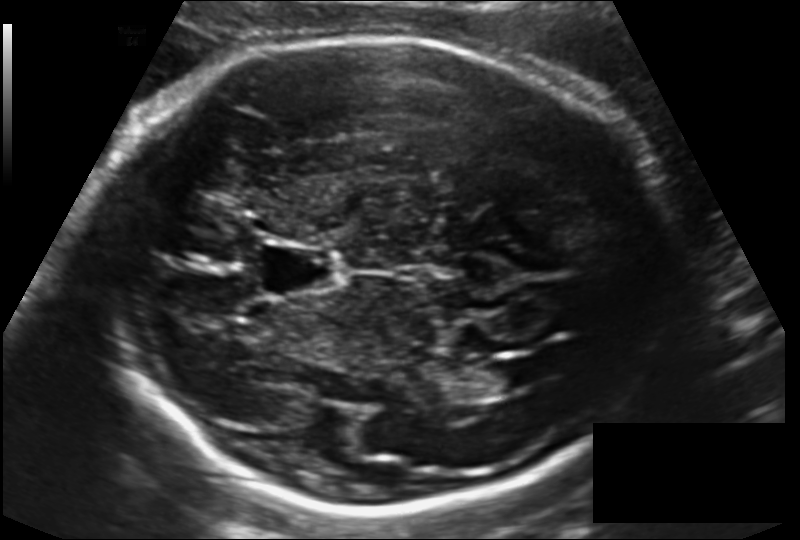
In this fetal head ultrasound, give the bounding box of the lateral ventricle. Image width: 123.9 mm.

[470,357,527,399]